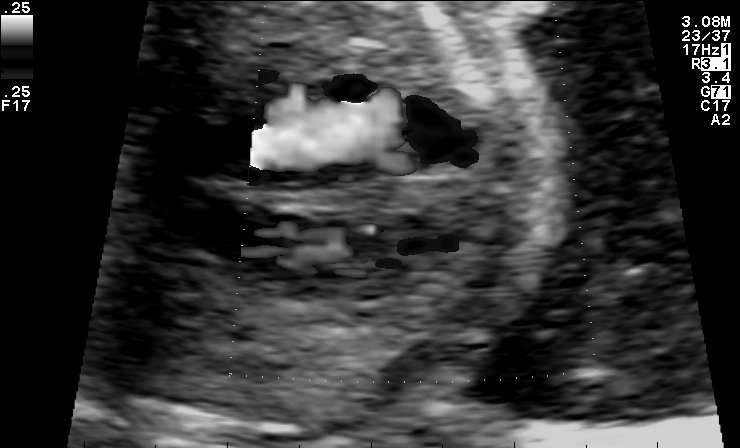
Which standard ultrasound plane is shown: fetal abdomen, fetal brain, fetal femur, fetal thorax, maternal cervix, or other? If it's fetal brain and one of the three standard brain planes (trans-thalamic, trans-cerebellum, trans-ventricular), name which.

Other